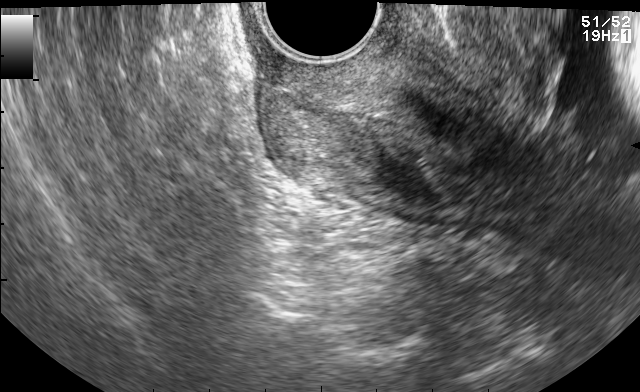
Identify the standard plane in this ultrasound image: fetal abdomen, fetal brain, fetal femur, fetal thorax, maternal cervix, or other. If it's fetal brain and one of the three standard brain planes (trans-thalamic, trans-cerebellum, trans-ventricular), name which.

Maternal cervix